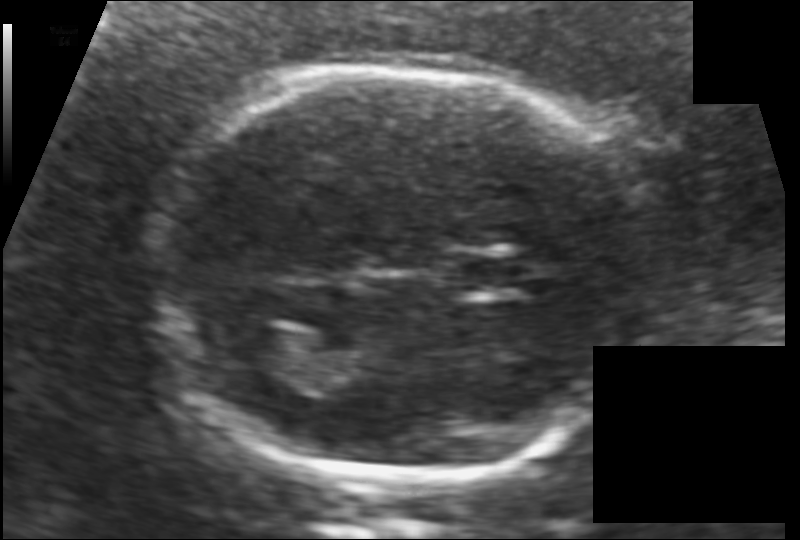
Measure the fetal head circumference shown in this ultrasound image. Image width: 94.0 mm.

Head circumference: 171.4 mm.